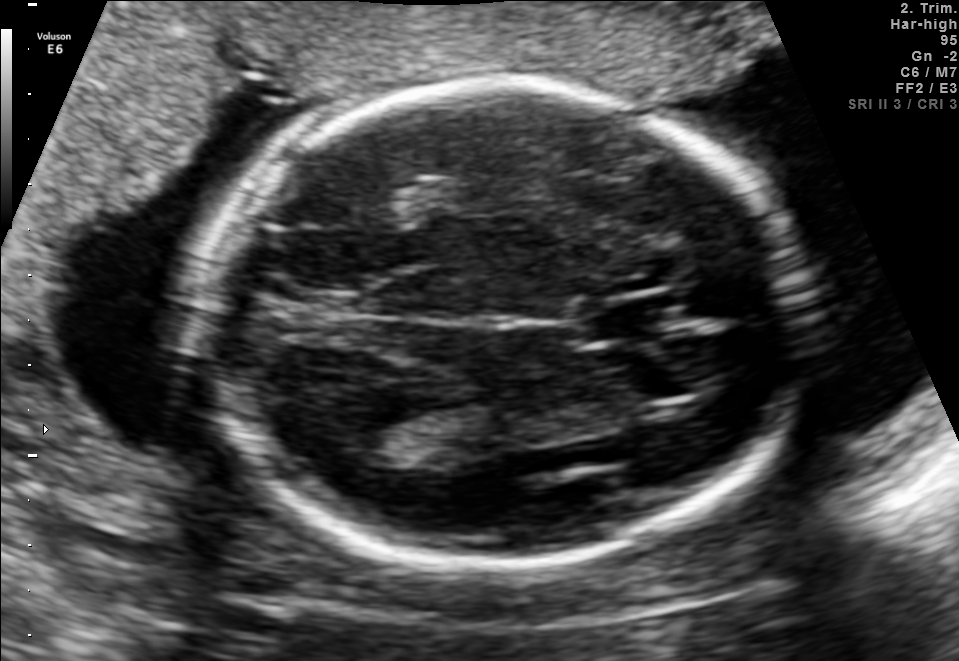
In this fetal brain, trans-thalamic plane, give the bounding box of the cavum septum pellucidum.

[583,291,675,344]